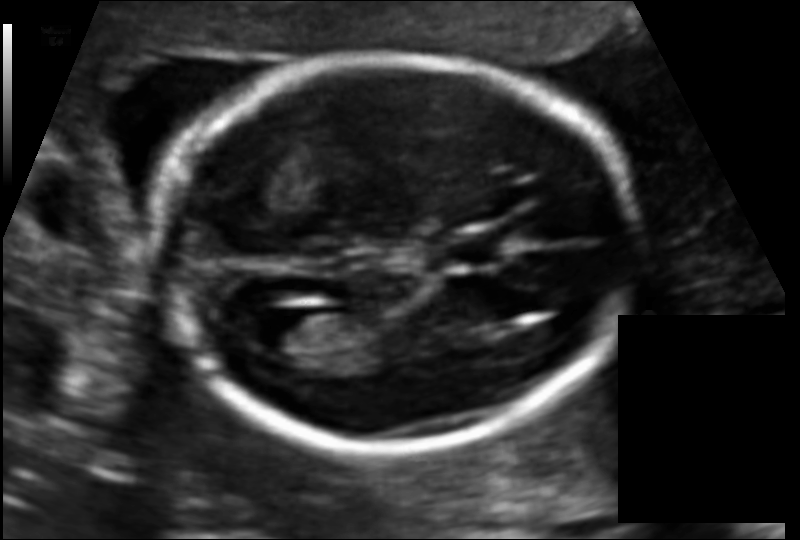
In this fetal head ultrasound, give the bounding box of the cavum septum pellucidum. Image width: 87.1 mm.

[443,234,501,268]